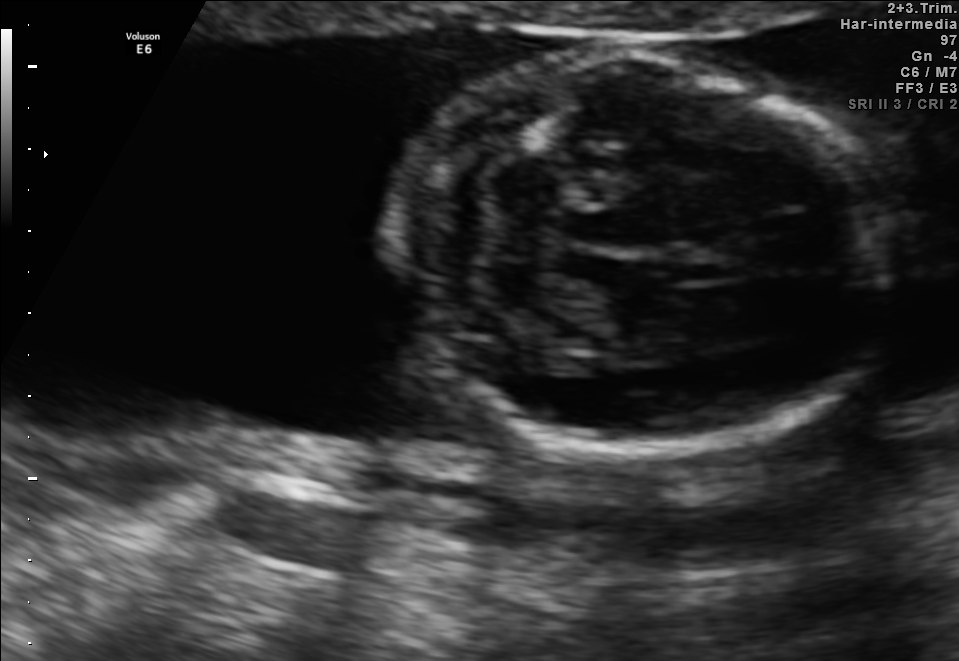
Fetal brain, trans-cerebellum plane. Where is the fetal head?

Head bounding box: [393,51,892,458]